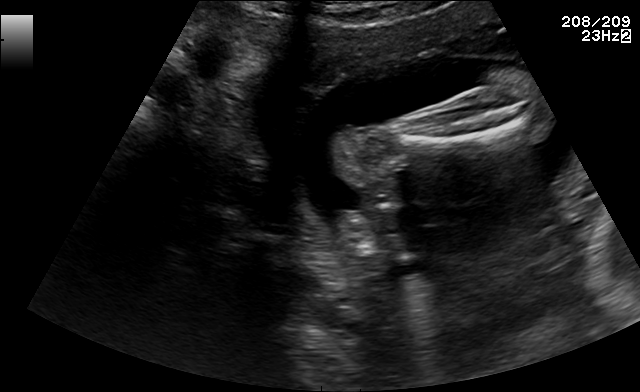
This is a 2D ultrasound frame. Does it show fetal abdomen, fetal brain, fetal femur, fetal thorax, maternal cervix, or other? If it's fetal brain and one of the three standard brain planes (trans-thalamic, trans-cerebellum, trans-ventricular), name which.

Other